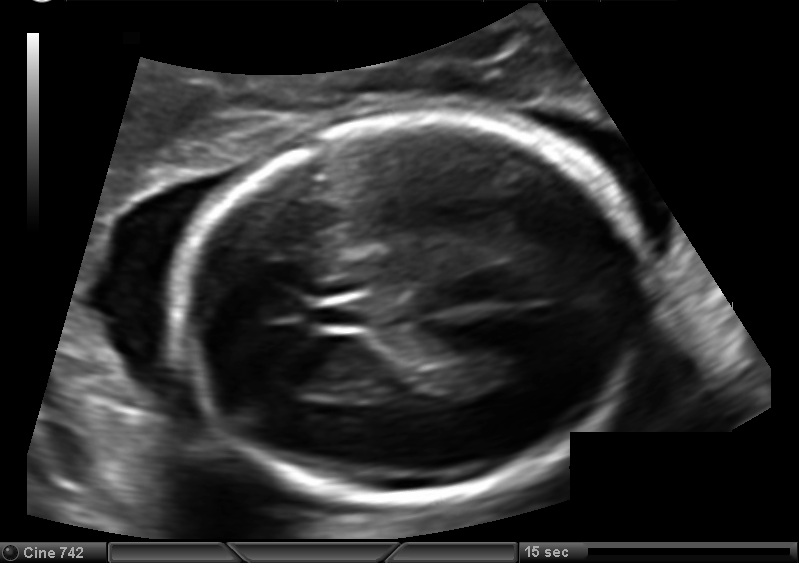
Fetal head ultrasound. Image width: 101.4 mm. Where is the cavum septum pellucidum?

CSP bounding box: [313,297,372,332]